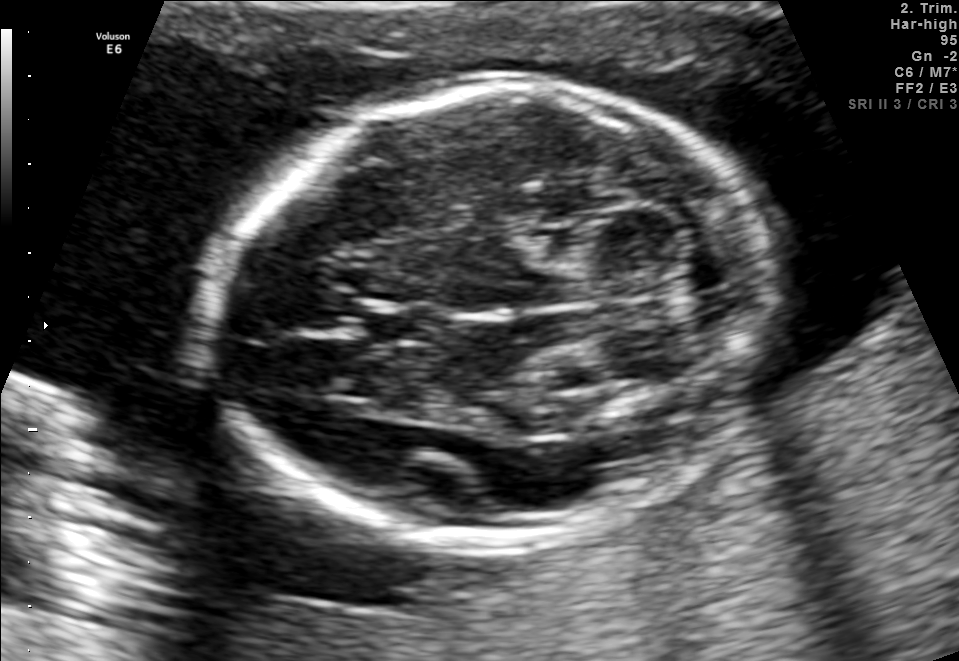
Fetal brain, trans-cerebellum plane. Where is the cavum septum pellucidum?

CSP bounding box: [356,303,437,345]